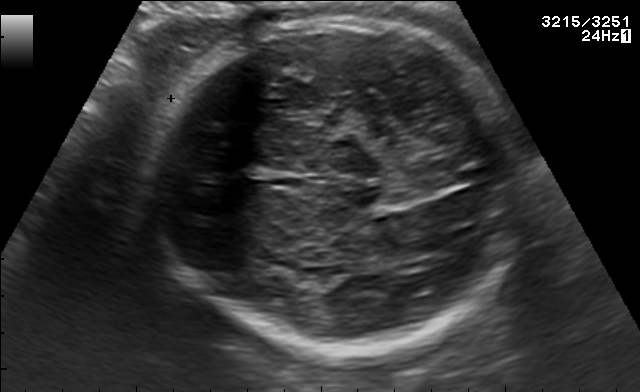
In this fetal brain, trans-thalamic plane, give the bounding box of the fetal head.

[142,20,522,356]